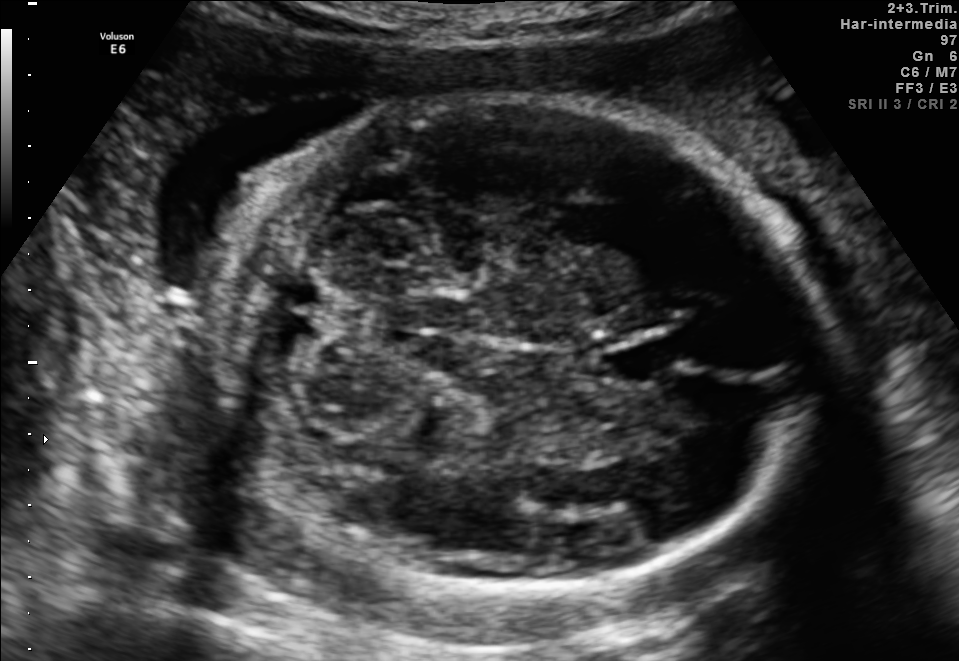
Fetal brain, trans-cerebellum plane. Give [x1,y1,x2,y2] bounding boxes for each visible structure among: fetal head, CSP, LV.

Head: [202,94,823,583]
CSP: [595,328,681,394]